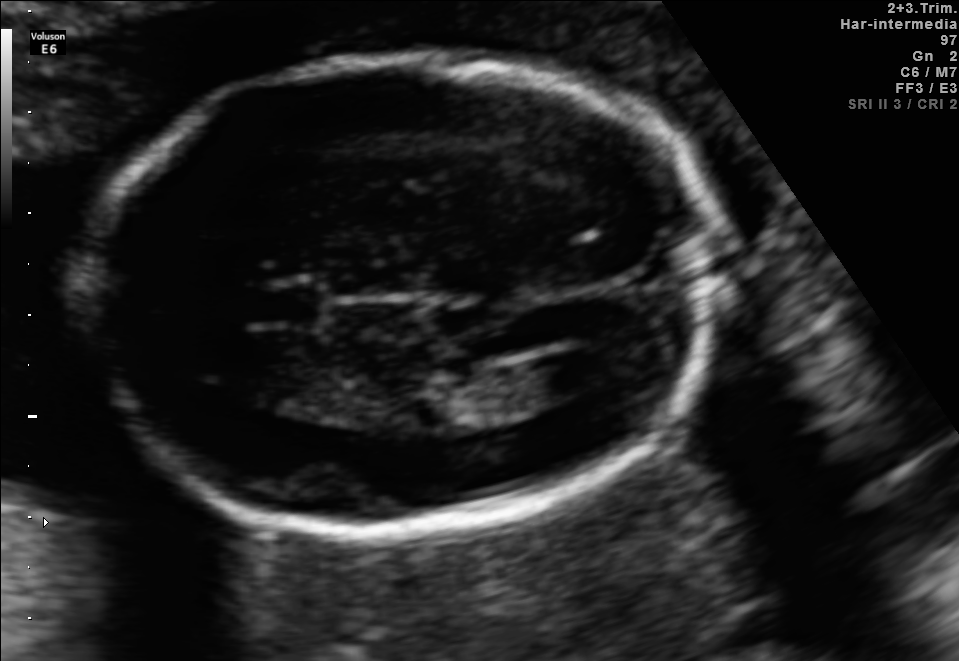
Fetal brain, trans-ventricular plane. Locate the fetal head and, if visible, the cavum septum pellucidum (CSP) and lateral ventricle (LV). Give bounding boxes as [x1,y1,x2,y2].

Head: [67,49,742,548]
CSP: [249,288,318,322]
Lateral ventricle: [534,341,619,402]